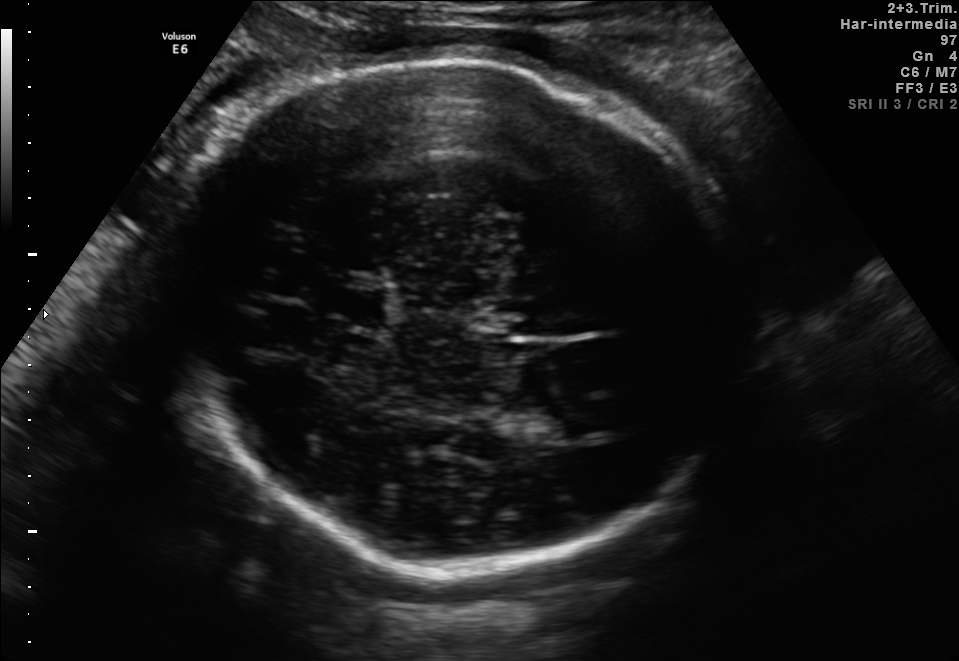
Fetal brain, trans-thalamic plane. Locate the fetal head.

Head: [157,56,734,563]